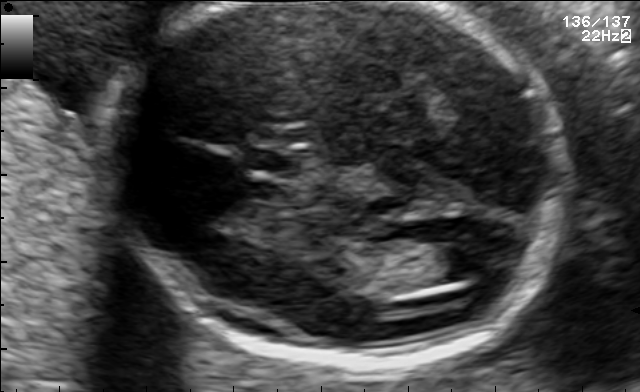
Fetal brain, trans-ventricular plane. Where is the lateral ventricle?

Lateral ventricle bounding box: [428,238,504,286]